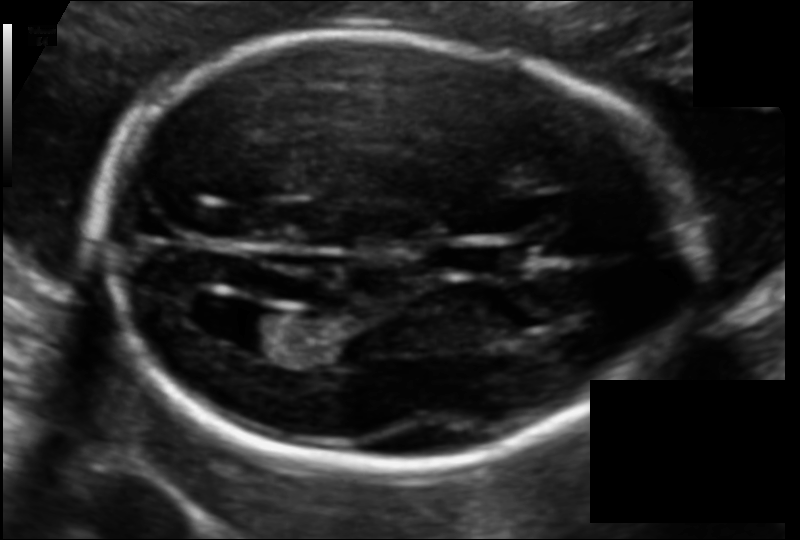
Fetal head ultrasound. Image width: 86.6 mm. Locate the cavum septum pellucidum.

CSP: [442,244,523,275]